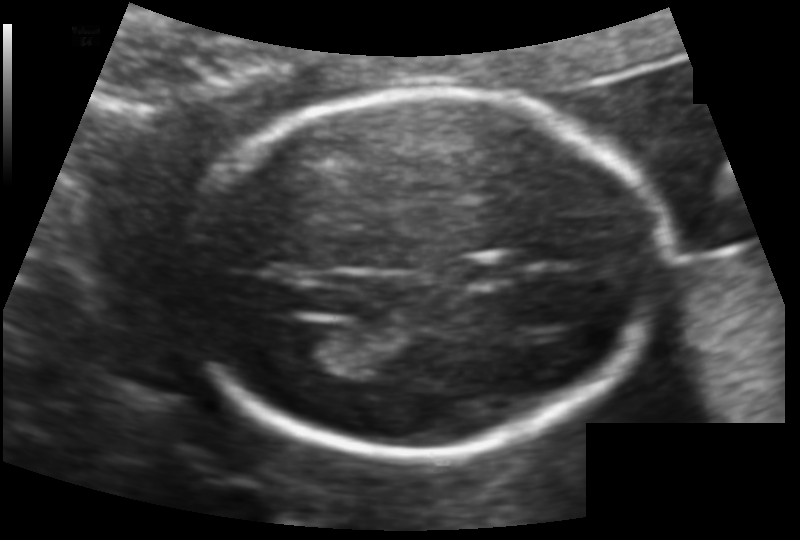
Fetal head ultrasound. Image width: 90.1 mm. Give [x1,y1,x2,y2] bounding boxes for each visible structure among: fetal head, CSP, LV.

Head: [184,92,618,457]
CSP: [457,252,522,288]
Lateral ventricle: [276,318,351,371]